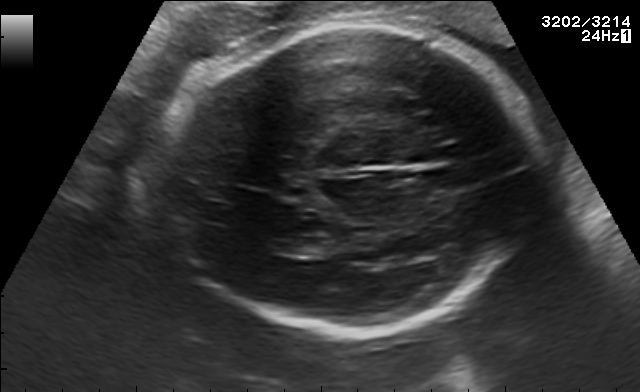
Identify the standard plane in this ultrasound image: fetal abdomen, fetal brain, fetal femur, fetal thorax, maternal cervix, or other. If it's fetal brain and one of the three standard brain planes (trans-thalamic, trans-cerebellum, trans-ventricular), name which.

Fetal brain (trans-thalamic plane)